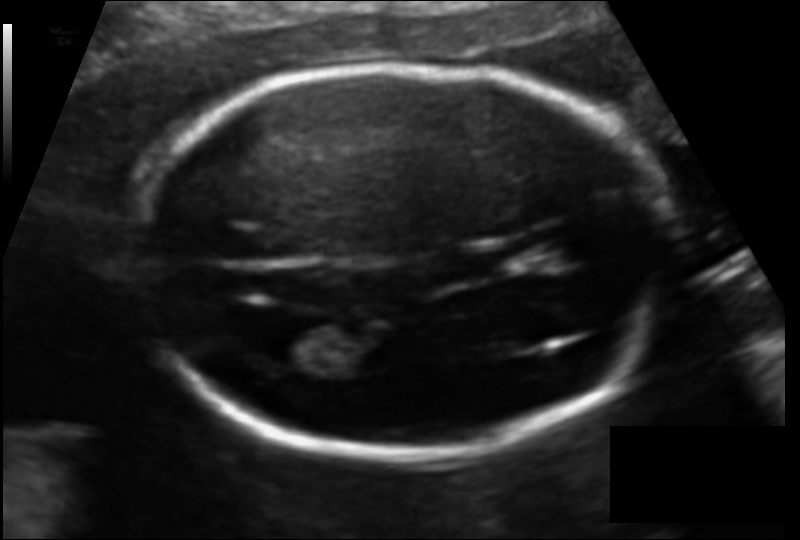
Fetal head ultrasound. Image width: 87.6 mm. Where is the lateral ventricle?

Lateral ventricle bounding box: [257,324,336,365]